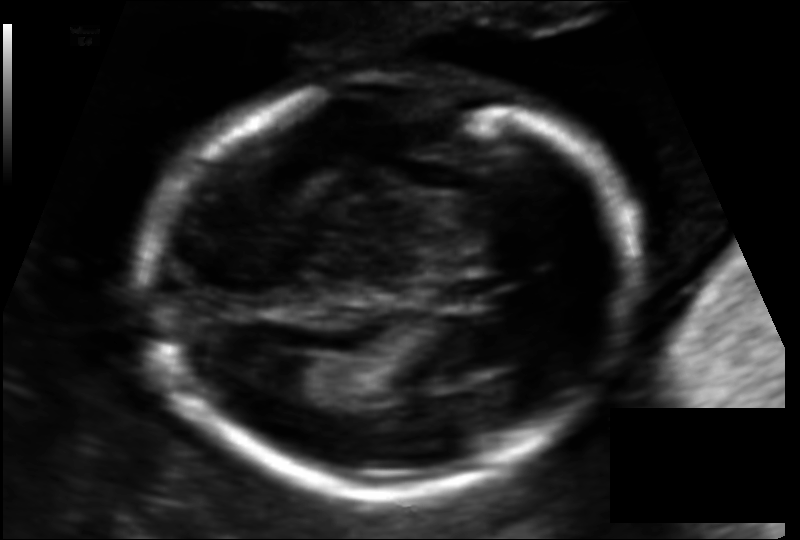
In this fetal head ultrasound, give bounding boxes for the head outline, cavum septum pellucidum (CSP), and lateral ventricle (LV), where visible. Image width: 92.3 mm.

Head: [143,76,635,490]
CSP: [430,272,504,314]
Lateral ventricle: [255,352,339,403]